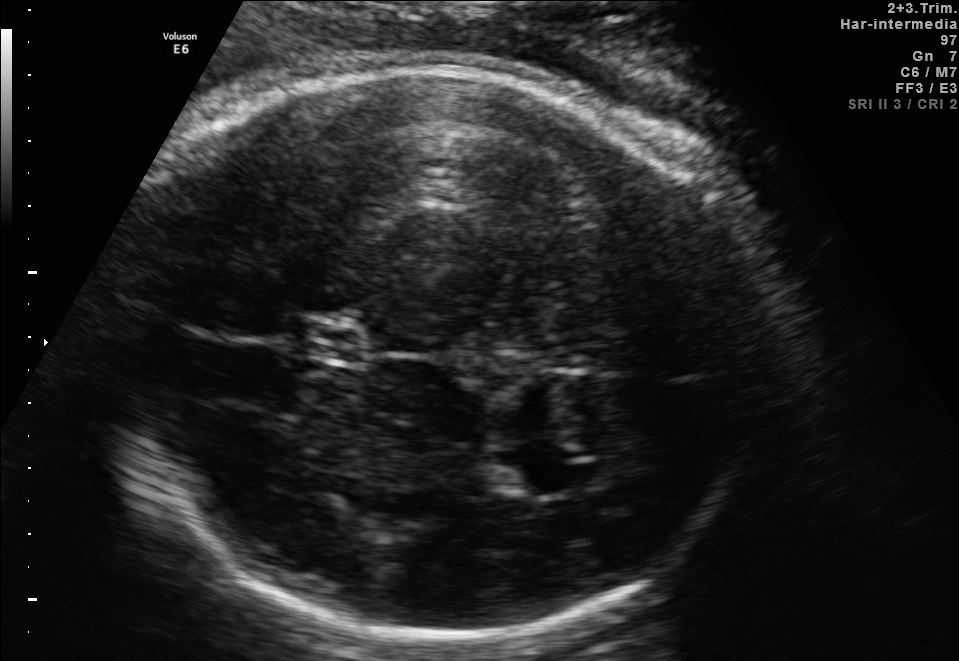
In this fetal brain, trans-thalamic plane, give the bounding box of the lateral ventricle.

[490,445,568,502]